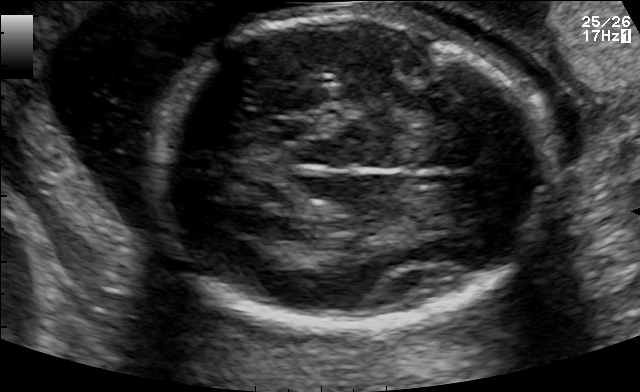
In this fetal brain, trans-thalamic plane, give the bounding box of the fetal head.

[153,18,553,326]